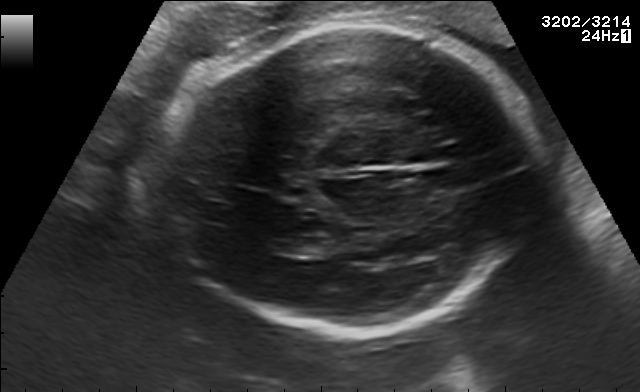
Fetal brain, trans-thalamic plane. Give [x1,y1,x2,y2] bounding boxes for each visible structure among: fetal head, CSP, LV.

Head: [162,21,540,337]
Lateral ventricle: [271,237,332,255]